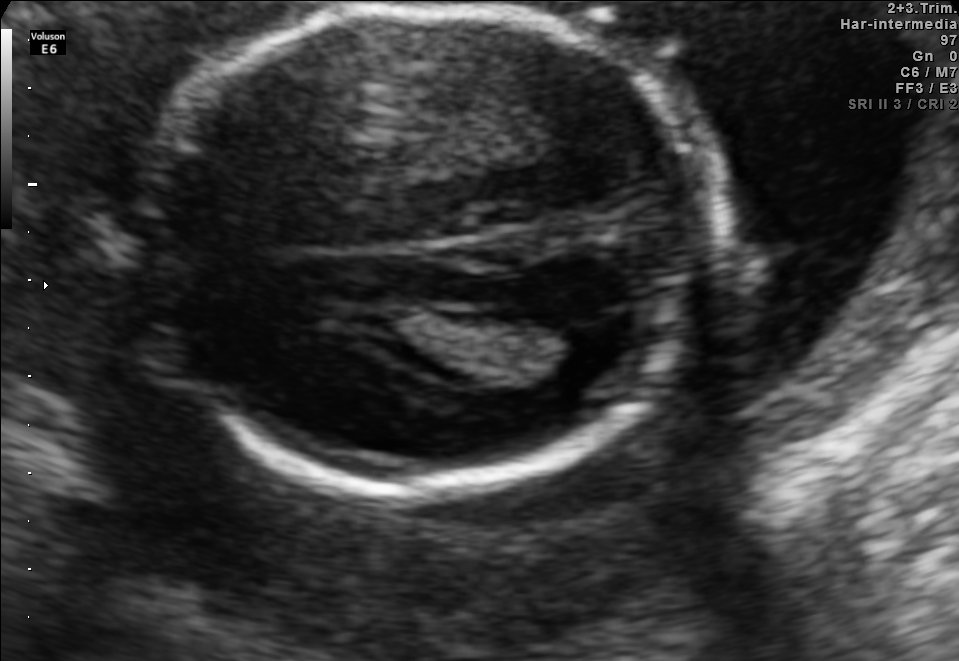
Fetal brain, trans-thalamic plane. Where is the fetal head?

Head bounding box: [147,7,708,492]